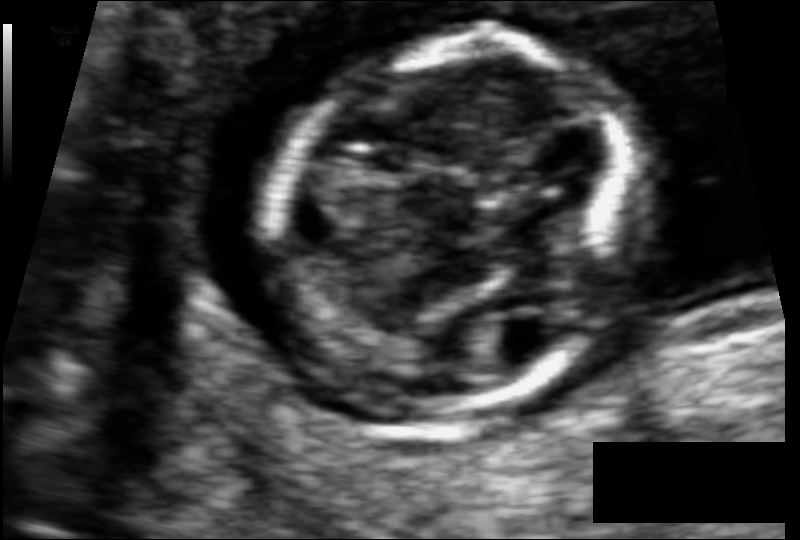
Estimate the fetal head circumference from this 2D ultrasound.

Head circumference: 76.2 mm (image width 49.9 mm).